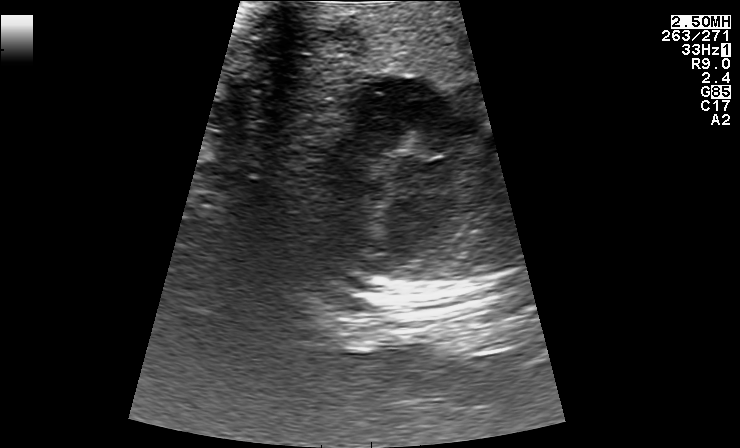
Classify this ultrasound image as one of these — fetal abdomen, fetal brain, fetal femur, fetal thorax, maternal cervix, or other. If it's fetal brain and one of the three standard brain planes (trans-thalamic, trans-cerebellum, trans-ventricular), name which.

Fetal thorax